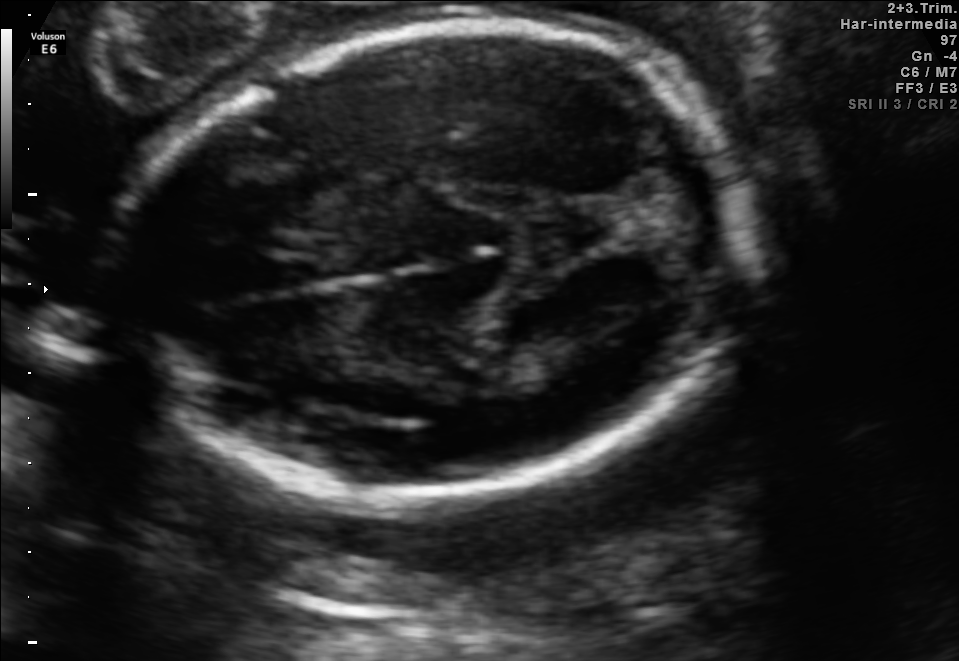
Fetal brain, trans-thalamic plane. Where is the fetal head?

Head bounding box: [122,26,747,511]